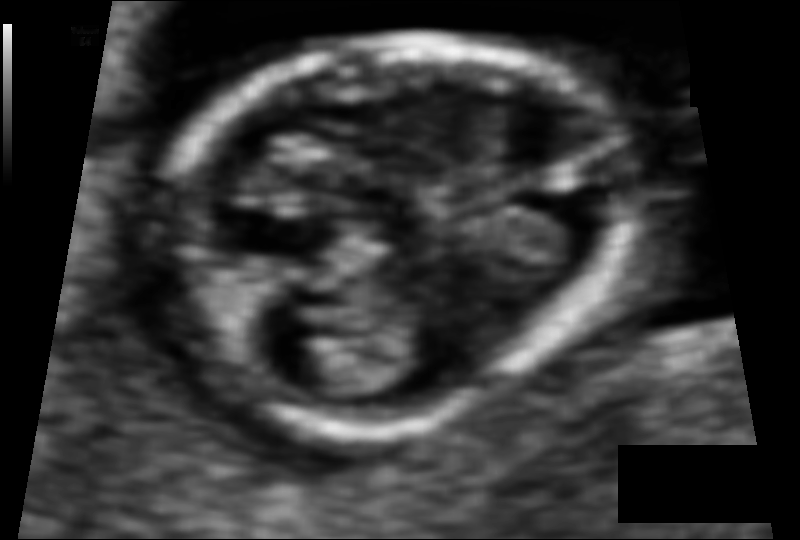
Estimate the fetal head circumference from this 2D ultrasound.

Head circumference: 85.4 mm (image width 47.7 mm).